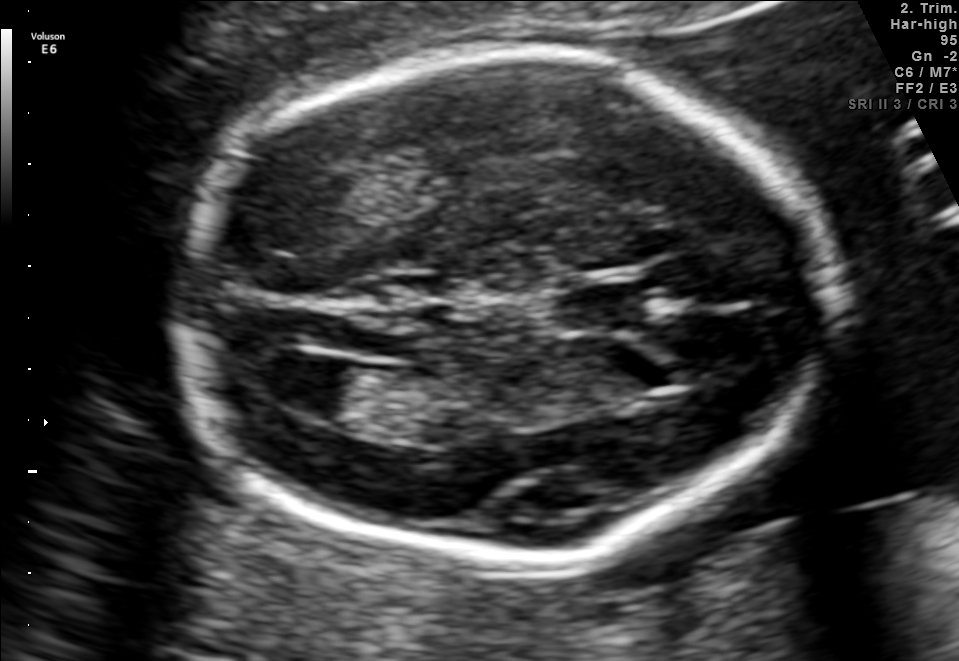
Fetal brain, trans-ventricular plane. Locate the fetal head.

Head: [163,43,856,572]